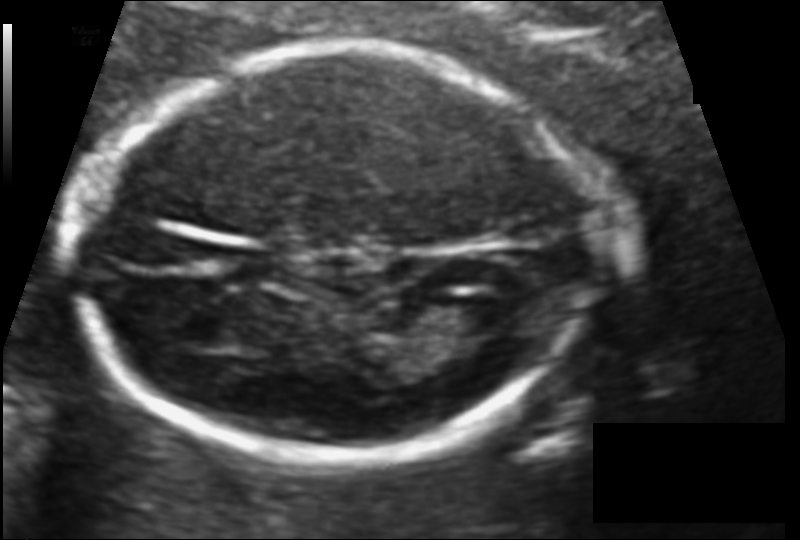
Fetal head ultrasound. Image width: 81.3 mm. Give [x1,y1,x2,y2] bounding boxes for each visible structure among: fetal head, CSP, LV.

Head: [76,49,587,463]
Lateral ventricle: [436,294,507,336]